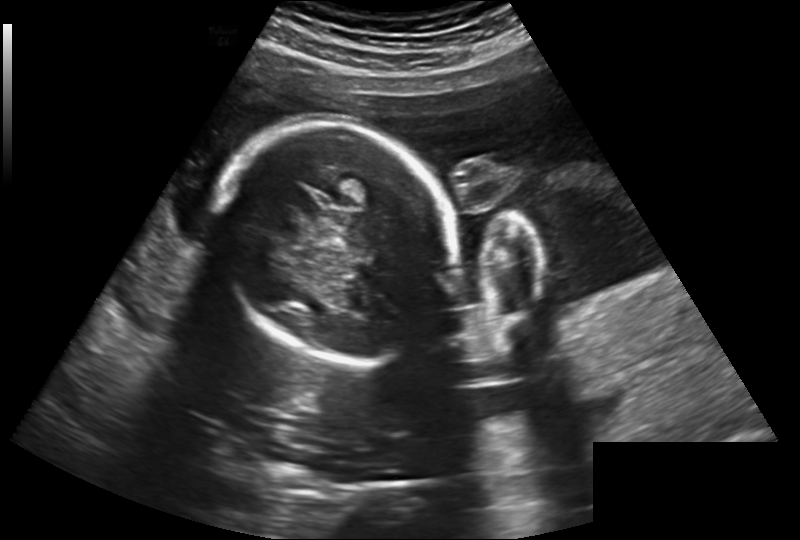
Fetal head ultrasound. Image width: 208.4 mm. Where is the fetal head?

Head bounding box: [224,121,450,362]